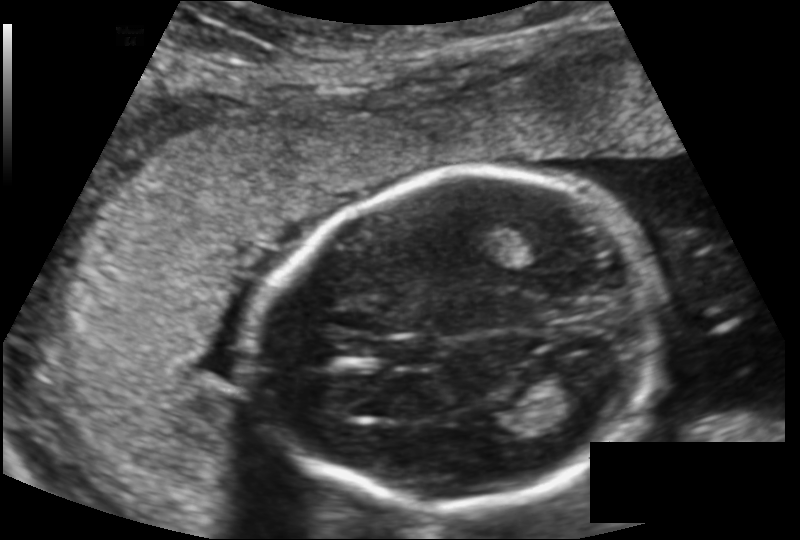
Fetal head ultrasound. Image width: 119.2 mm. Locate the cavum septum pellucidum.

CSP: [384,334,443,369]